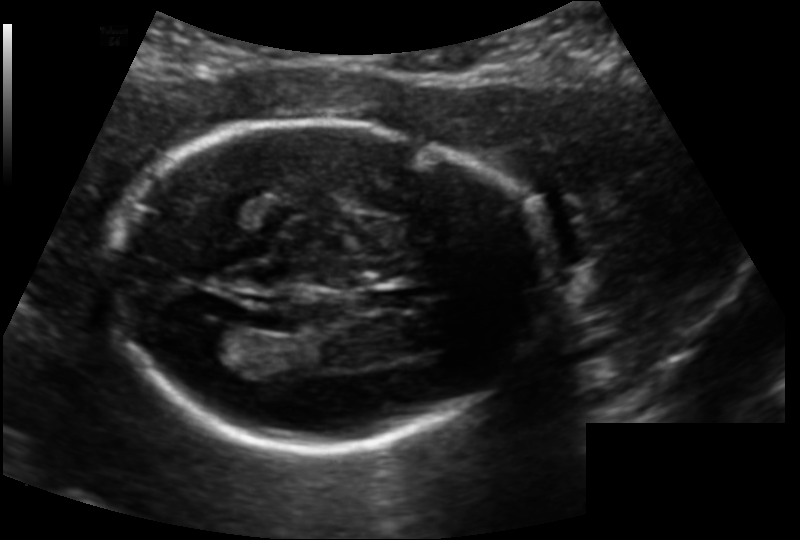
Fetal head ultrasound. Image width: 111.5 mm. Locate the fetal head.

Head: [108,120,545,449]